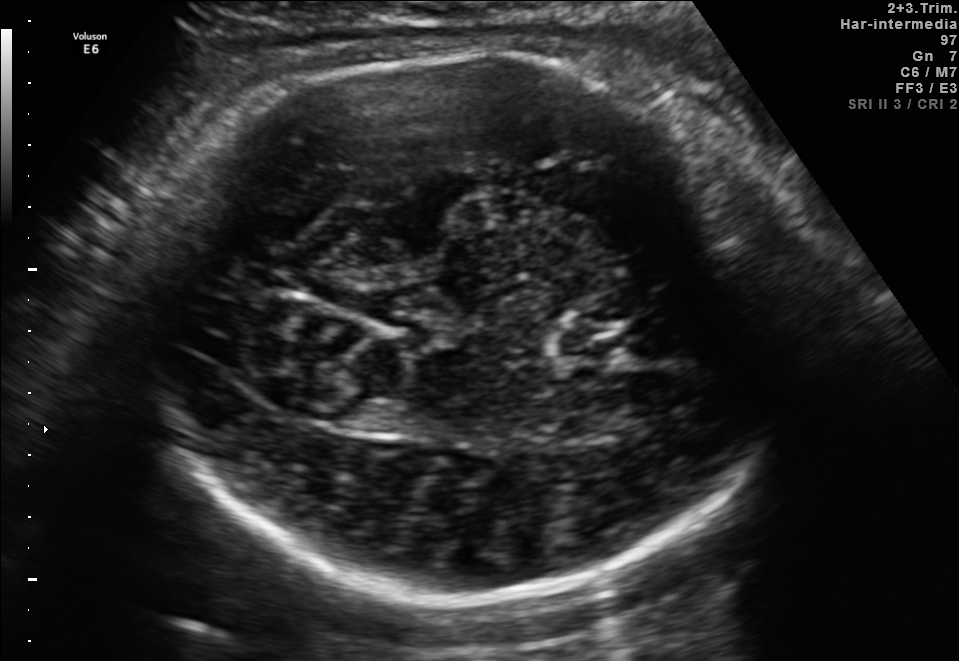
Fetal brain, trans-thalamic plane. Locate the fetal head.

Head: [140,51,797,594]